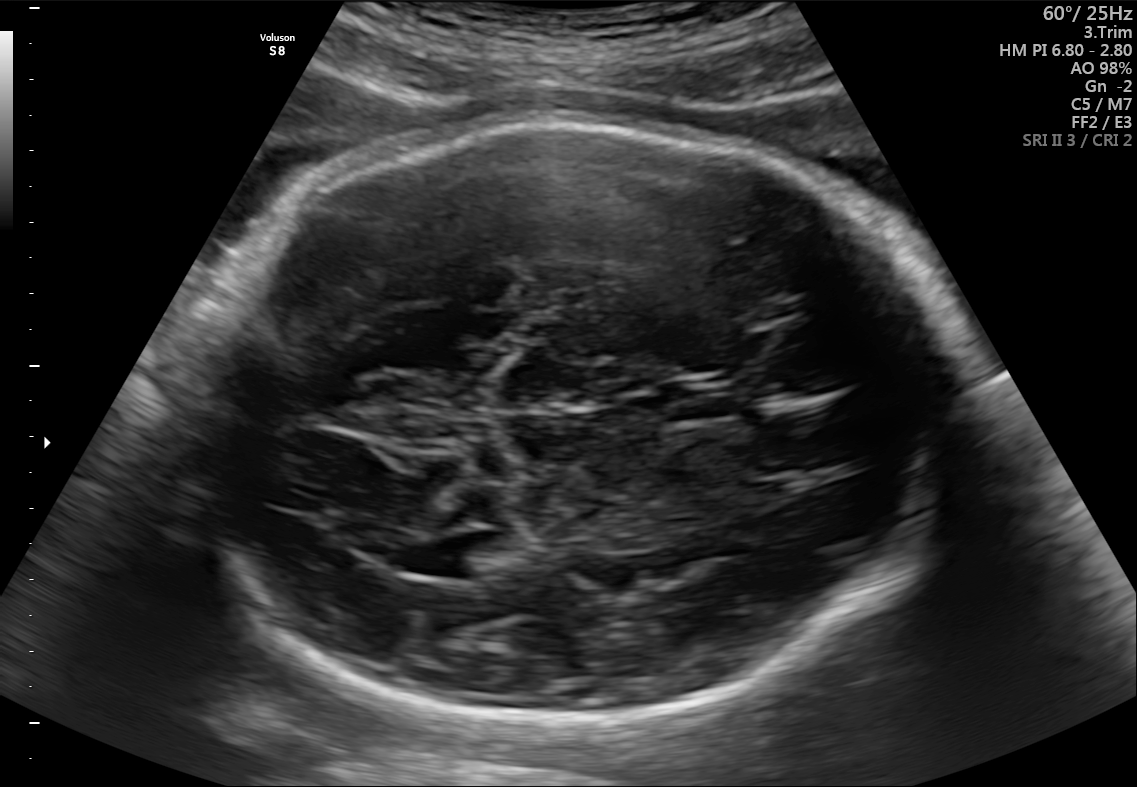
In this fetal brain, trans-ventricular plane, give the bounding box of the fetal head.

[179,111,965,729]